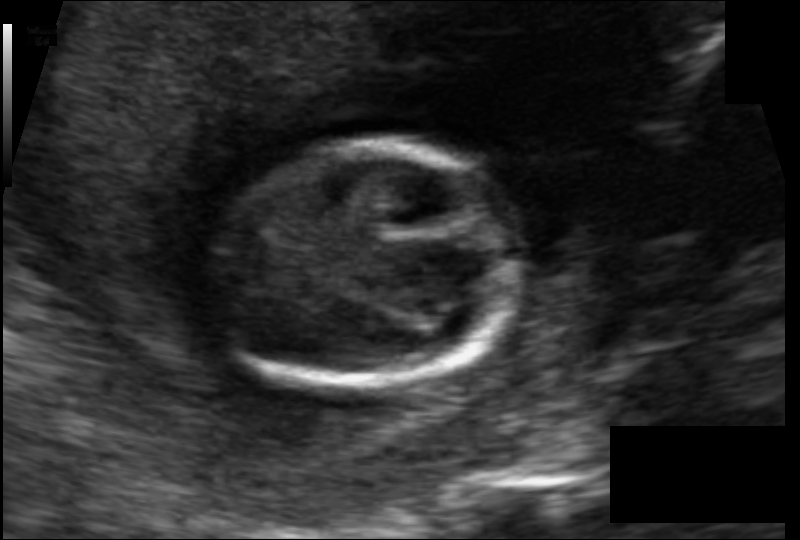
Fetal head ultrasound. Image width: 70.6 mm. Locate the fetal head.

Head: [213,146,514,386]